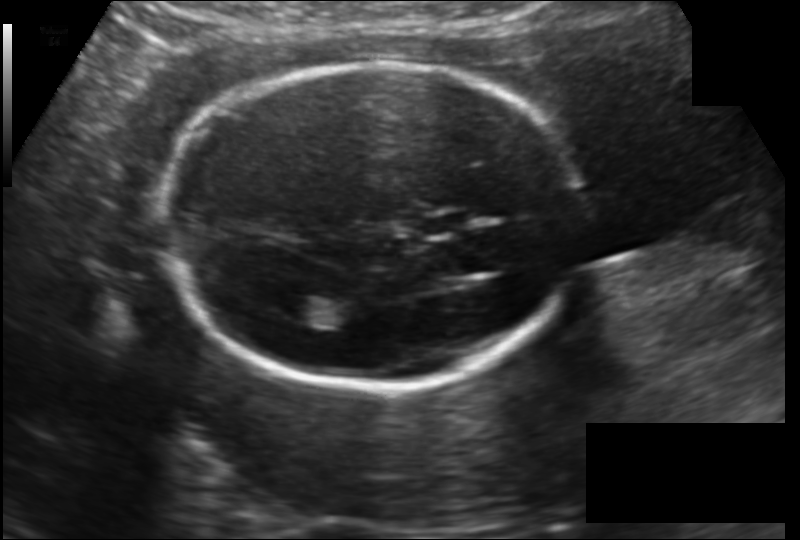
Fetal head ultrasound. Image width: 118.1 mm. Give [x1,y1,x2,y2] bounding boxes for each visible structure among: fetal head, CSP, LV.

Head: [164,62,584,390]
CSP: [413,206,475,243]
Lateral ventricle: [276,293,323,326]